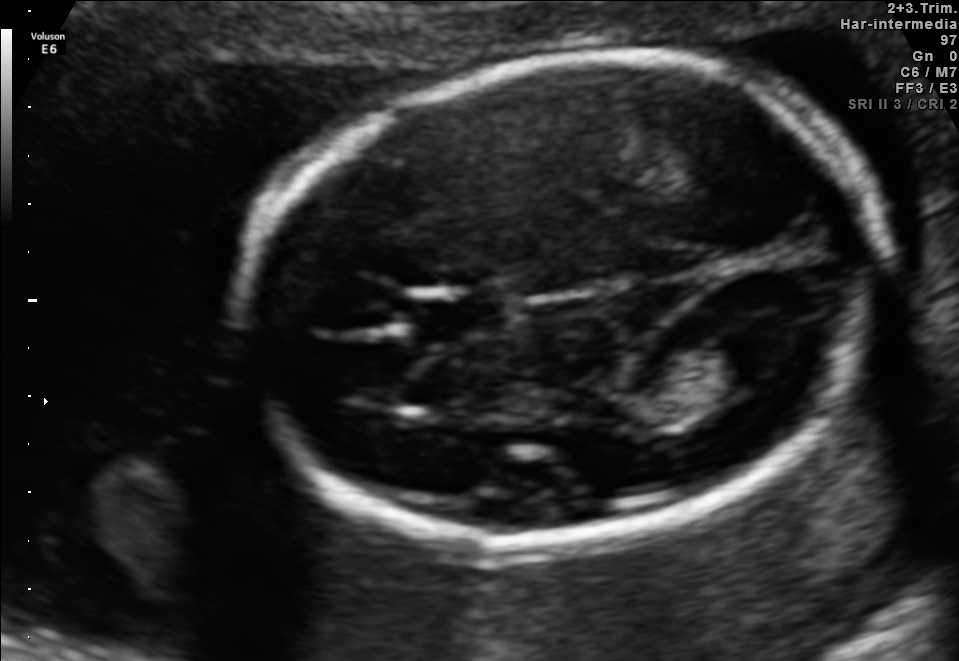
In this fetal brain, trans-ventricular plane, give the bounding box of the cavum septum pellucidum.

[407,287,521,345]